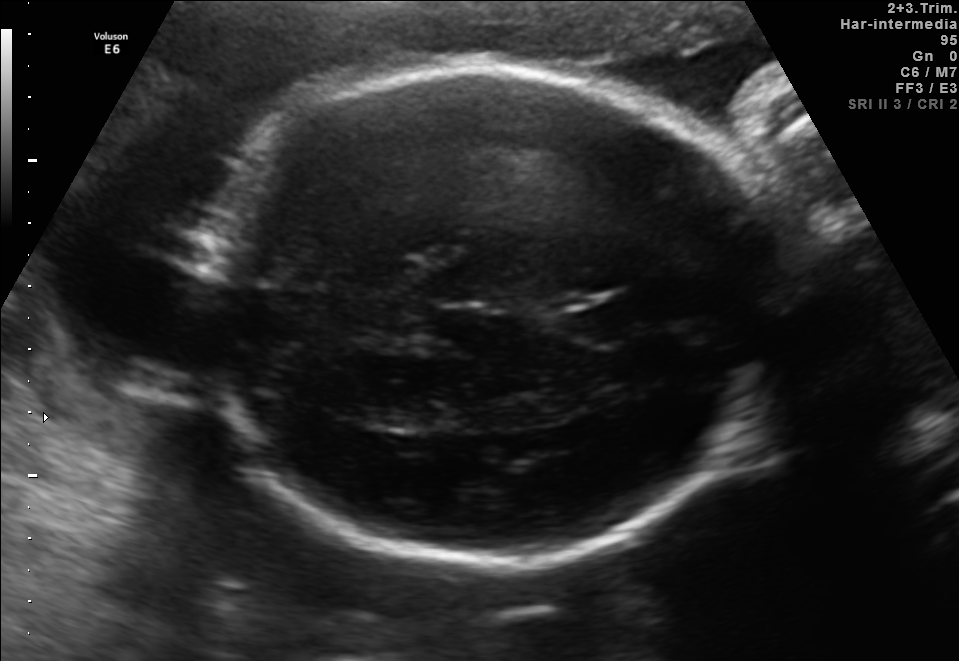
In this fetal brain, trans-thalamic plane, give the bounding box of the lateral ventricle.

[344,393,432,431]